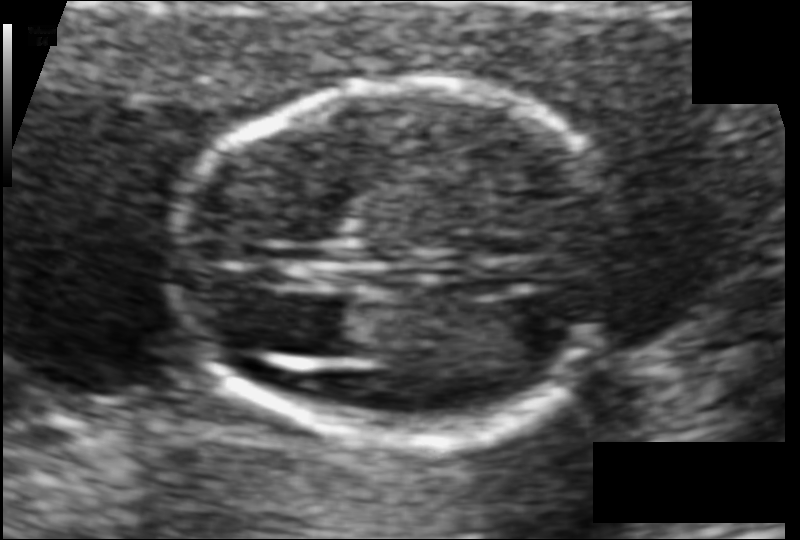
In this fetal head ultrasound, give bounding boxes for the head outline, cavum septum pellucidum (CSP), and lateral ventricle (LV), where visible. Image width: 61.4 mm.

Head: [175,86,620,436]